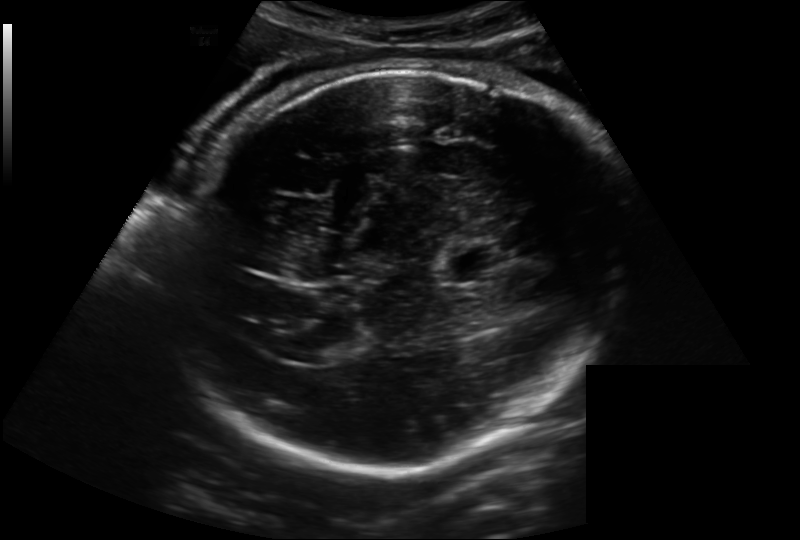
Fetal head ultrasound. Image width: 177.2 mm. Locate the cavum septum pellucidum.

CSP: [441,240,506,288]